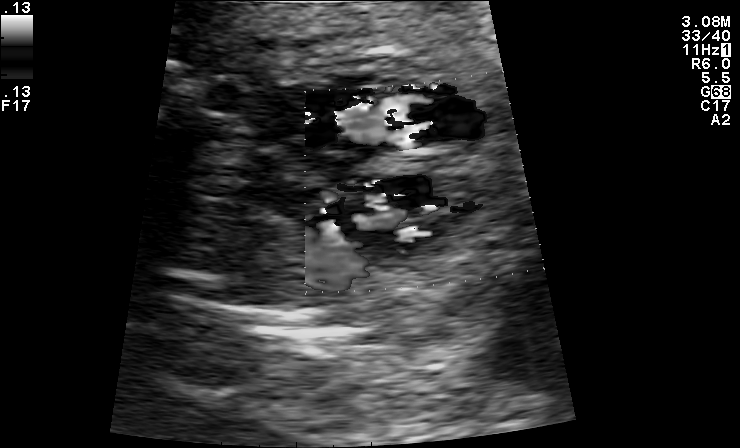
Classify this ultrasound image as one of these — fetal abdomen, fetal brain, fetal femur, fetal thorax, maternal cervix, or other. If it's fetal brain and one of the three standard brain planes (trans-thalamic, trans-cerebellum, trans-ventricular), name which.

Other